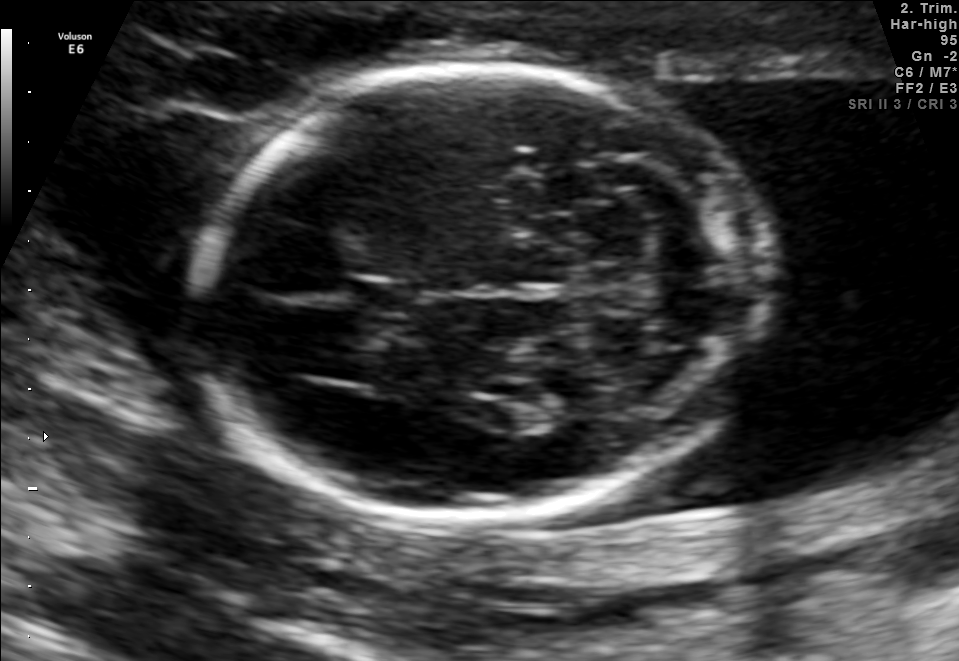
In this fetal brain, trans-cerebellum plane, give the bounding box of the fetal head.

[197,67,772,514]